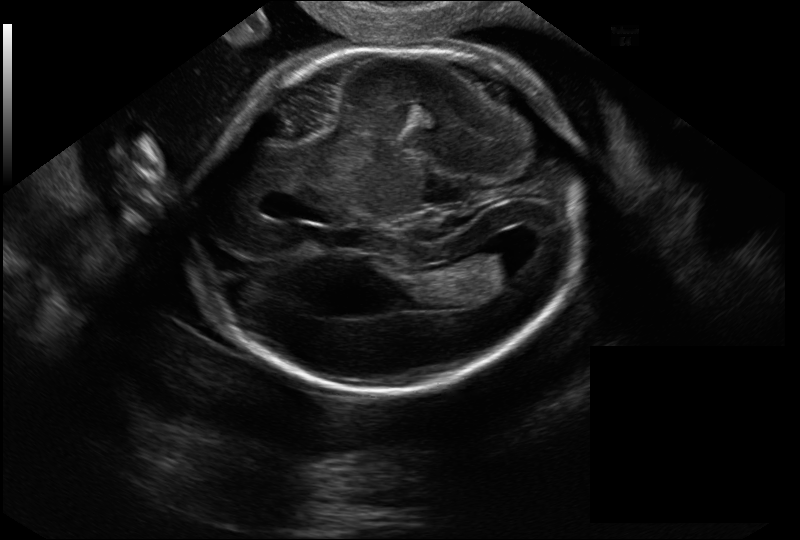
Fetal head ultrasound. Image width: 115.6 mm. Give [x1,y1,x2,y2] bounding boxes for each visible structure among: fetal head, CSP, LV.

Head: [194,48,587,392]
Lateral ventricle: [472,228,539,290]